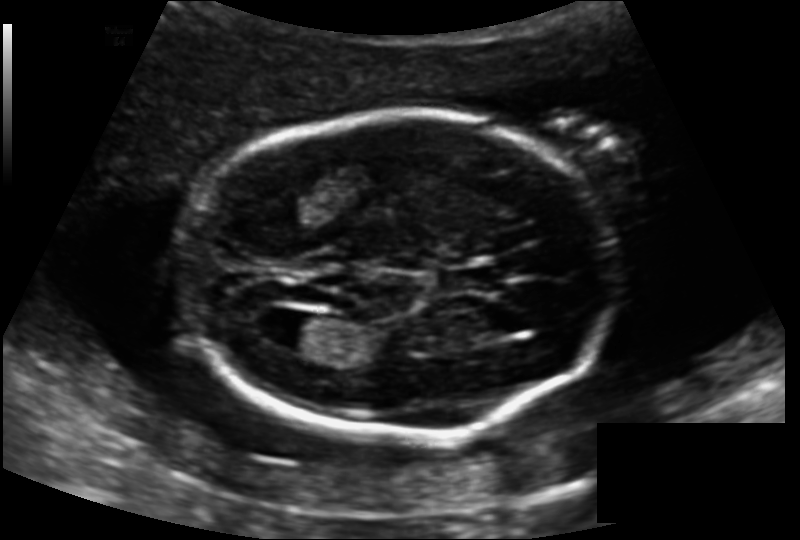
Measure the fetal head circumference shown in this ultrasound image. Image width: 111.5 mm.

Head circumference: 173.2 mm.